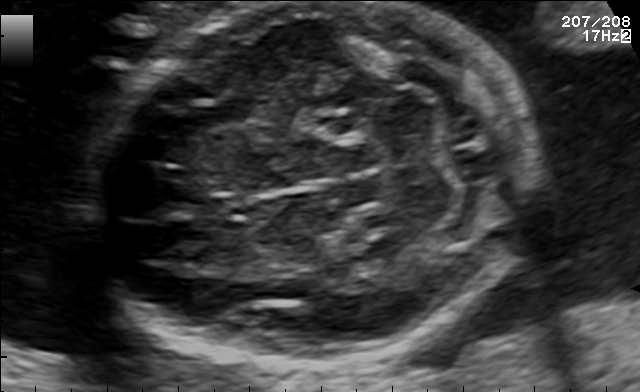
In this fetal brain, trans-cerebellum plane, give the bounding box of the fetal head.

[94,2,523,364]